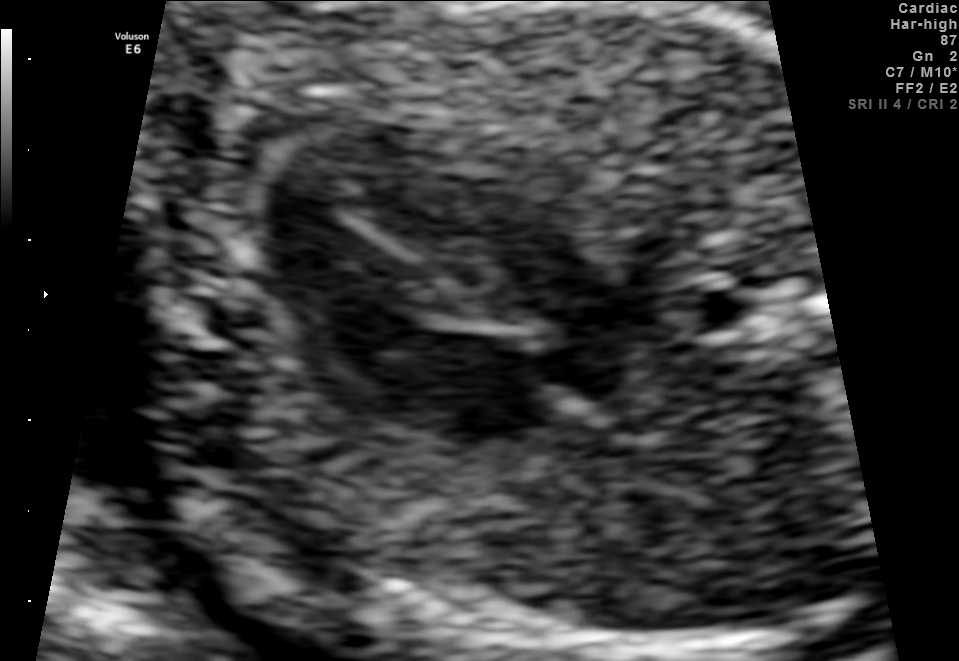
Classify this ultrasound image as one of these — fetal abdomen, fetal brain, fetal femur, fetal thorax, maternal cervix, or other. If it's fetal brain and one of the three standard brain planes (trans-thalamic, trans-cerebellum, trans-ventricular), name which.

Fetal thorax